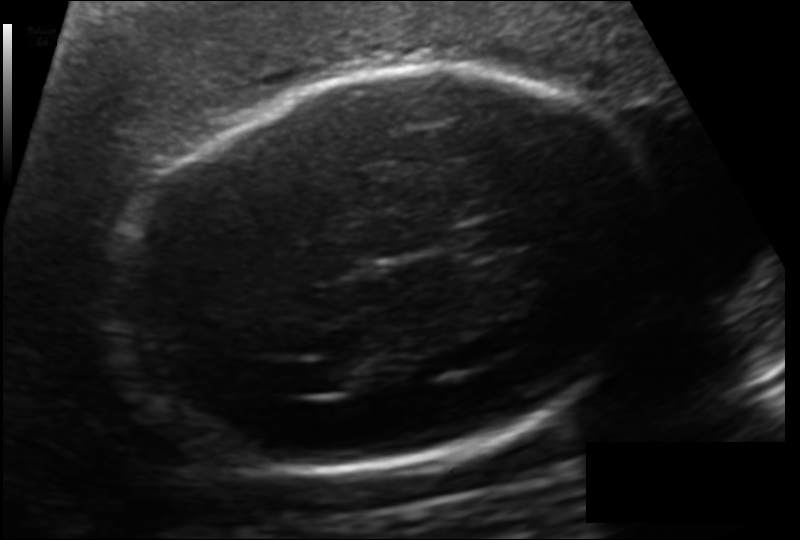
In this fetal head ultrasound, give the bounding box of the lateral ventricle. Image width: 120.9 mm.

[309,360,365,392]